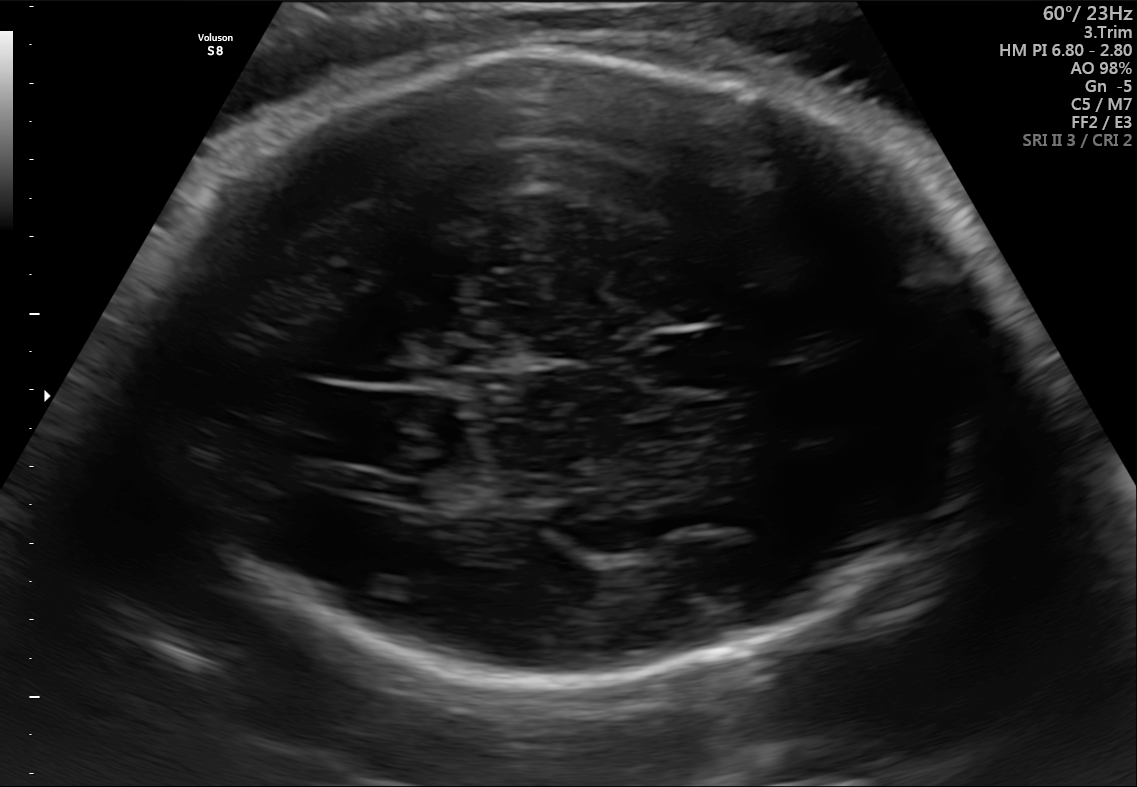
Fetal brain, trans-thalamic plane. Locate the lateral ventricle.

Lateral ventricle: [372,470,438,514]